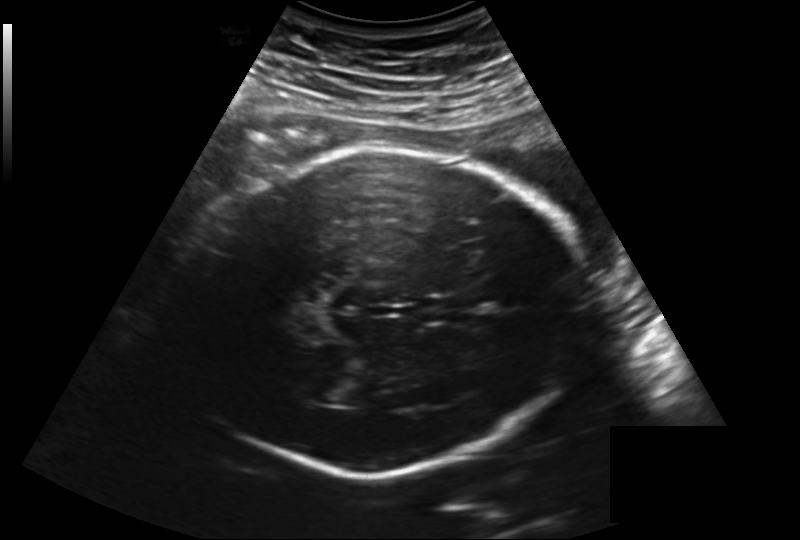
Fetal head ultrasound. Image width: 175.2 mm. Locate the fetal head and, if visible, the cavum septum pellucidum (CSP) and lateral ventricle (LV). Give bounding boxes as [x1,y1,x2,y2].

Head: [174,147,587,476]
Lateral ventricle: [305,373,352,402]